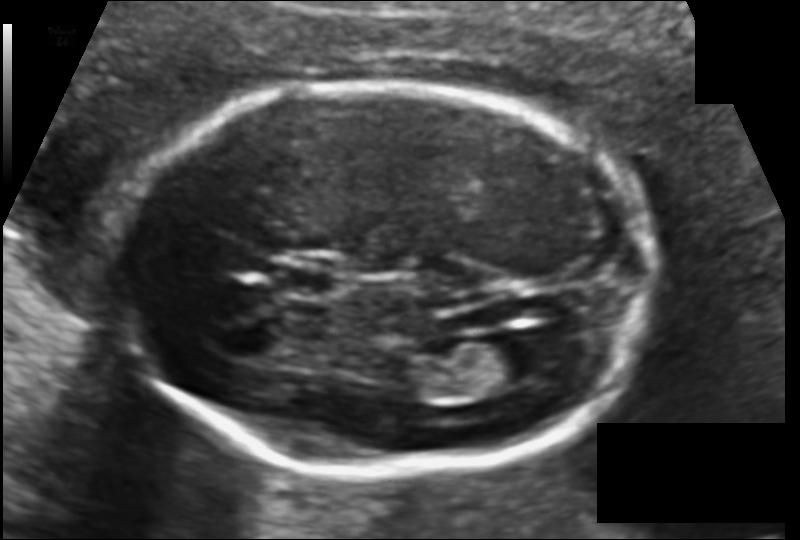
From this fetal ultrasound, estimate the head circumference (image width 90.6 mm).

Head circumference: 171.6 mm.